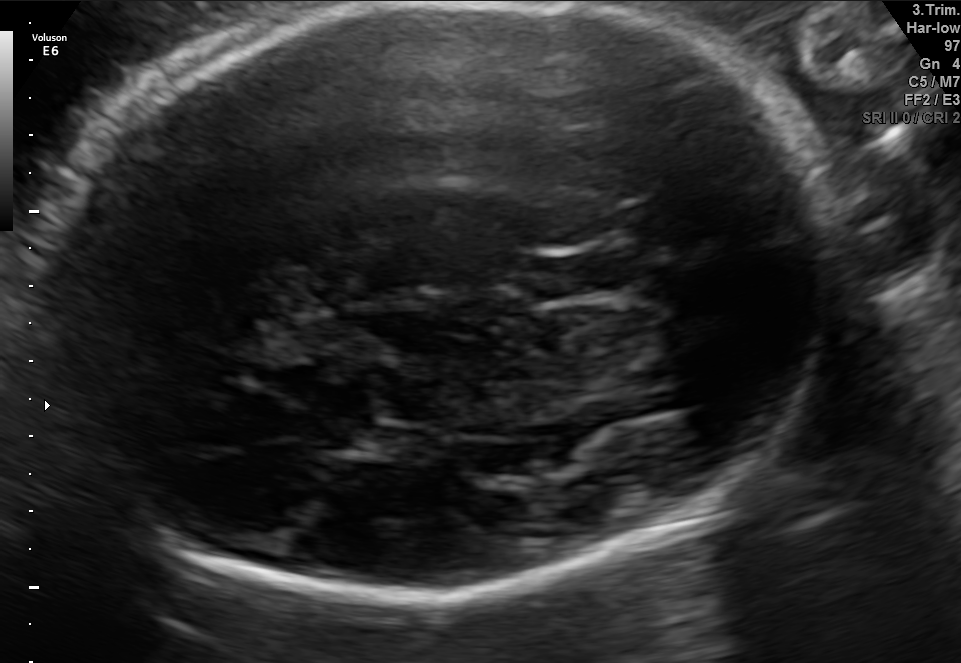
Fetal brain, trans-thalamic plane. Locate the cavum septum pellucidum.

CSP: [527,249,619,304]